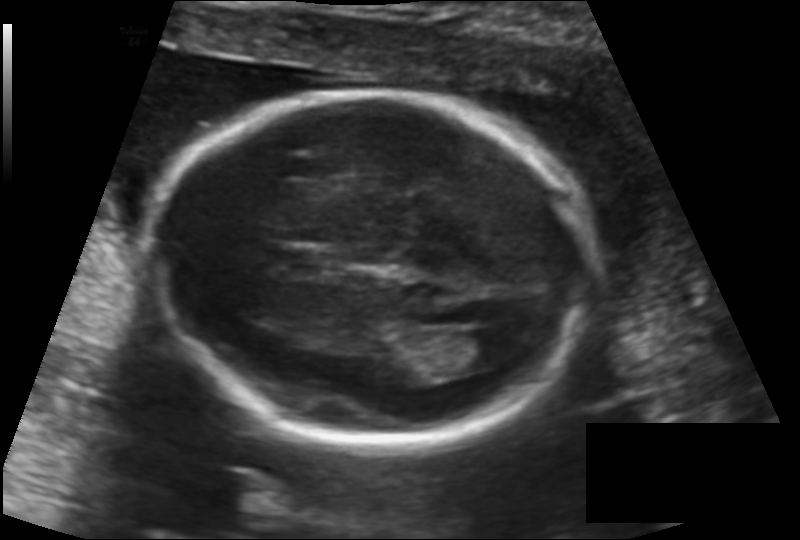
Estimate the fetal head circumference from this 2D ultrasound. Image width: 109.6 mm.

Head circumference: 175.1 mm.